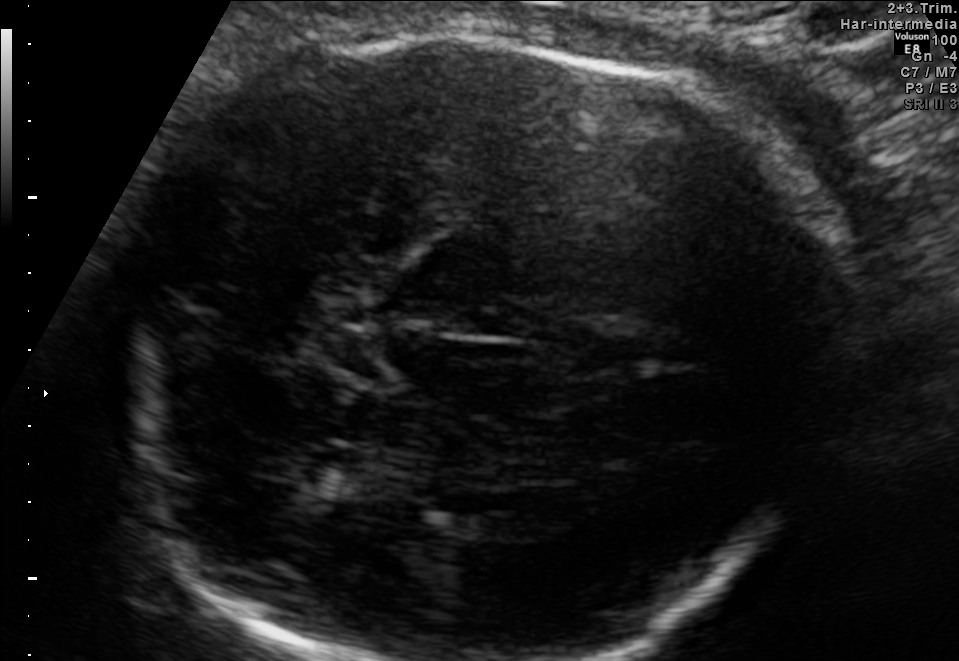
In this fetal brain, trans-thalamic plane, give bounding boxes for the head outline, cavum septum pellucidum (CSP), and lateral ventricle (LV), where visible.

Head: [131,22,800,660]
Lateral ventricle: [276,434,379,498]